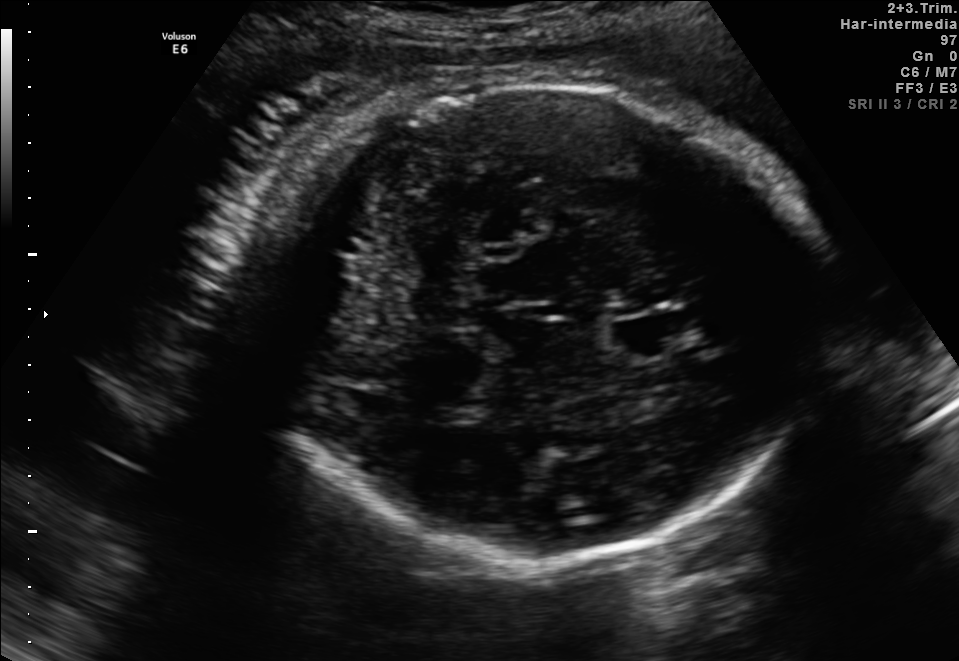
Fetal brain, trans-thalamic plane. Locate the fetal head and, if visible, the cavum septum pellucidum (CSP) and lateral ventricle (LV). Give bounding boxes as [x1,y1,x2,y2].

Head: [225,83,818,562]
CSP: [611,310,693,359]